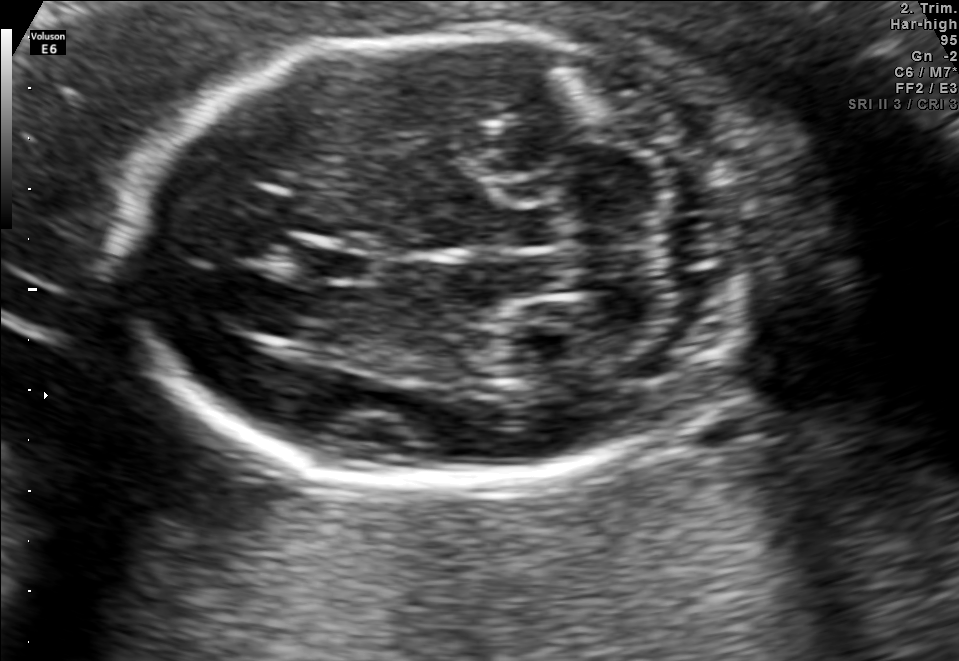
Fetal brain, trans-cerebellum plane. Give [x1,y1,x2,y2] bounding boxes for each visible structure among: fetal head, CSP, LV.

Head: [122,35,747,482]
CSP: [297,240,376,285]
Lateral ventricle: [486,316,586,374]